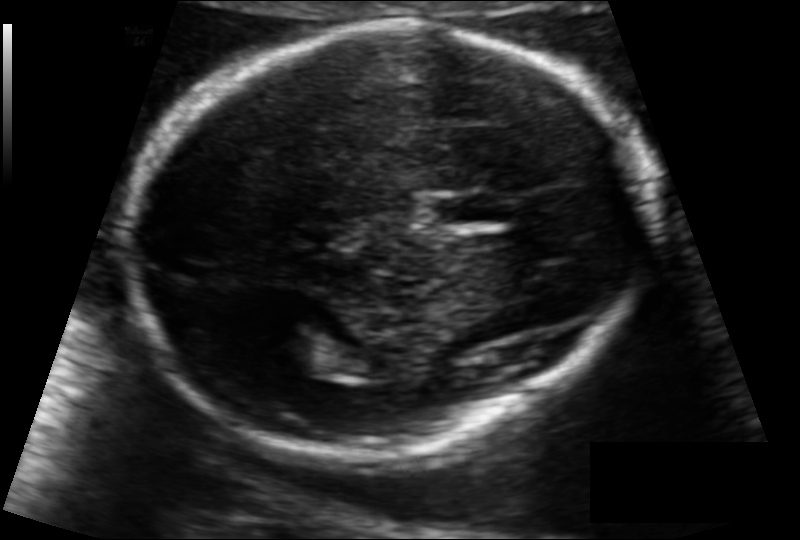
In this fetal head ultrasound, give the bounding box of the cavum septum pellucidum. Image width: 88.7 mm.

[433,195,505,225]